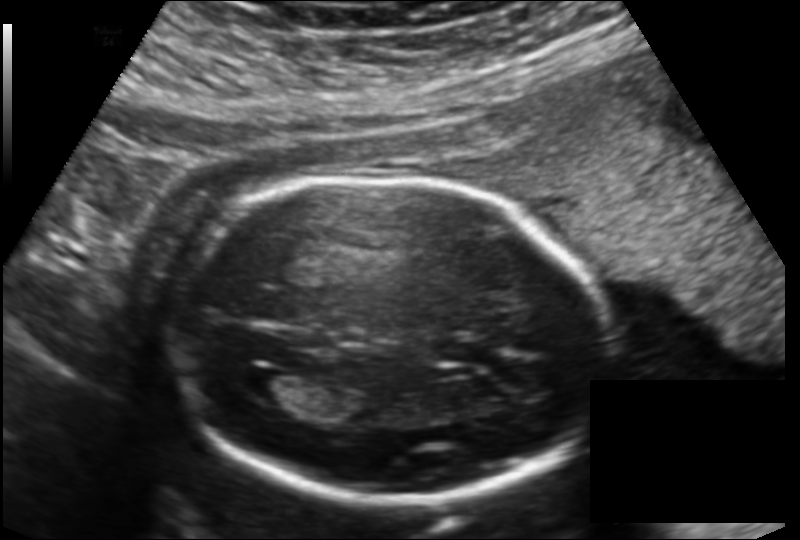
In this fetal head ultrasound, give the bounding box of the fetal head. Image width: 120.4 mm.

[164,176,604,502]